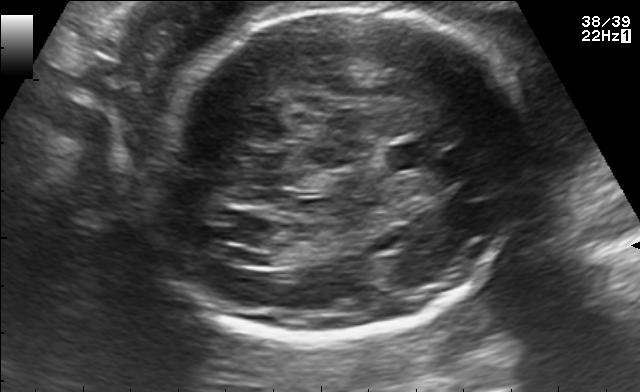
Fetal brain, trans-ventricular plane. Locate the fetal head and, if visible, the cavum septum pellucidum (CSP) and lateral ventricle (LV). Give bounding boxes as [x1,y1,x2,y2].

Head: [140,4,532,343]